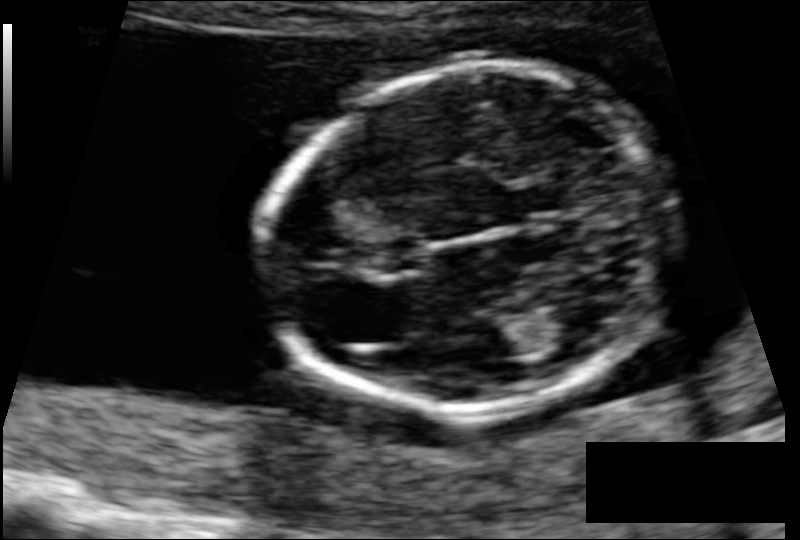
Fetal head ultrasound. Image width: 70.5 mm. Where is the fetal head?

Head bounding box: [263,68,674,418]